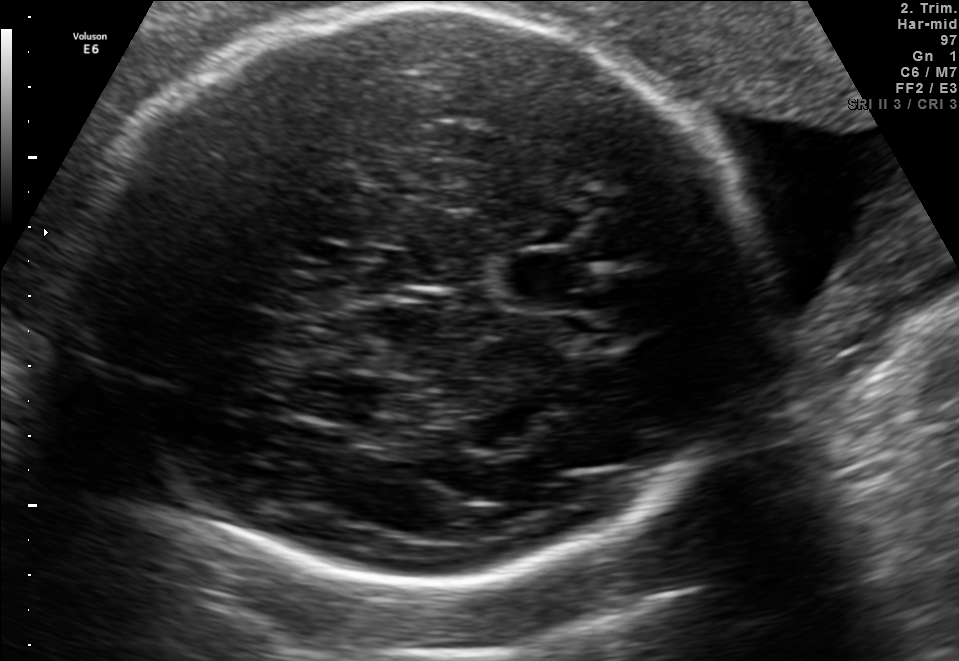
In this fetal brain, trans-thalamic plane, give bounding boxes for the head outline, cavum septum pellucidum (CSP), and lateral ventricle (LV), where visible.

Head: [63,9,752,588]
CSP: [502,251,597,310]